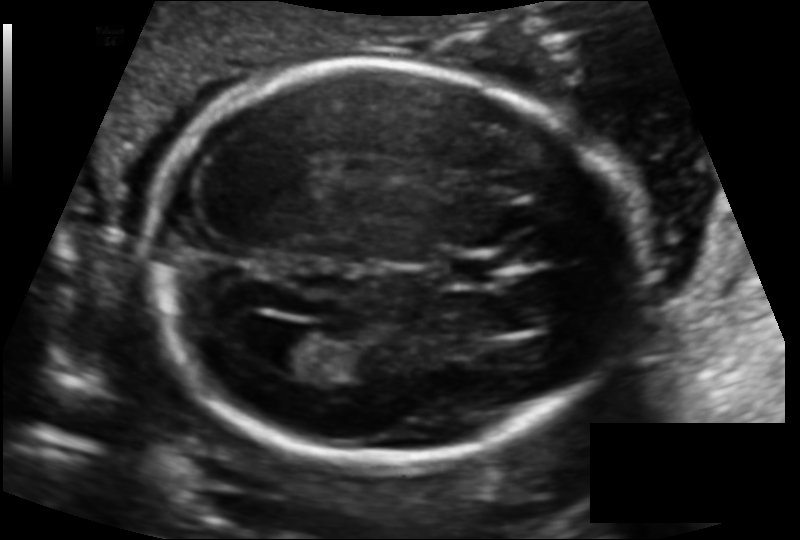
Fetal head ultrasound. Image width: 100.1 mm. Where is the lateral ventricle?

Lateral ventricle bounding box: [260,322,334,380]